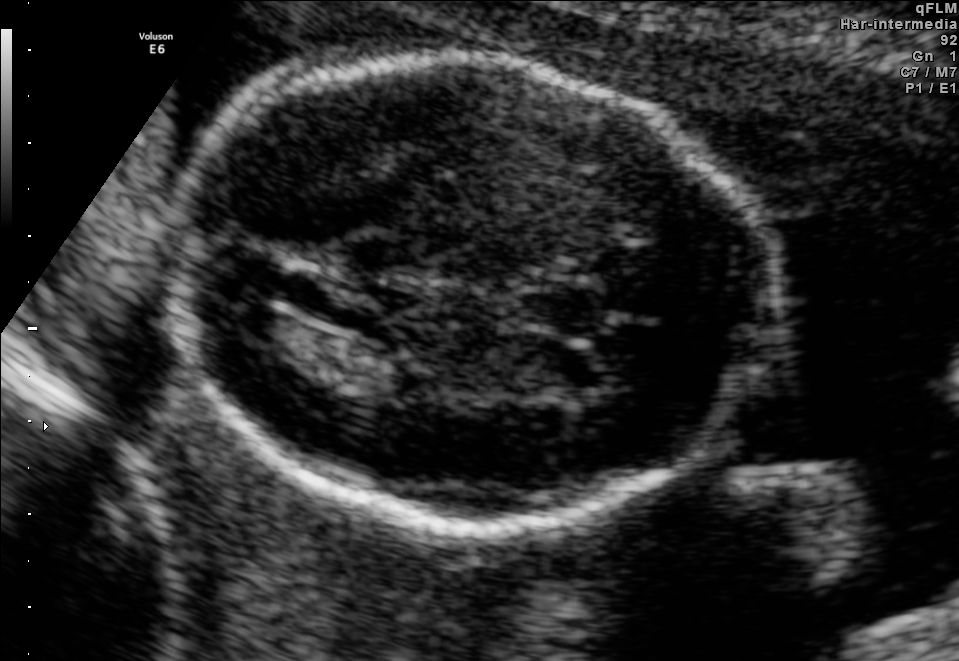
In this fetal brain, trans-thalamic plane, give bounding boxes for the head outline, cavum septum pellucidum (CSP), and lateral ventricle (LV), where visible.

Head: [177,57,766,528]
CSP: [519,284,603,334]
Lateral ventricle: [214,285,301,355]